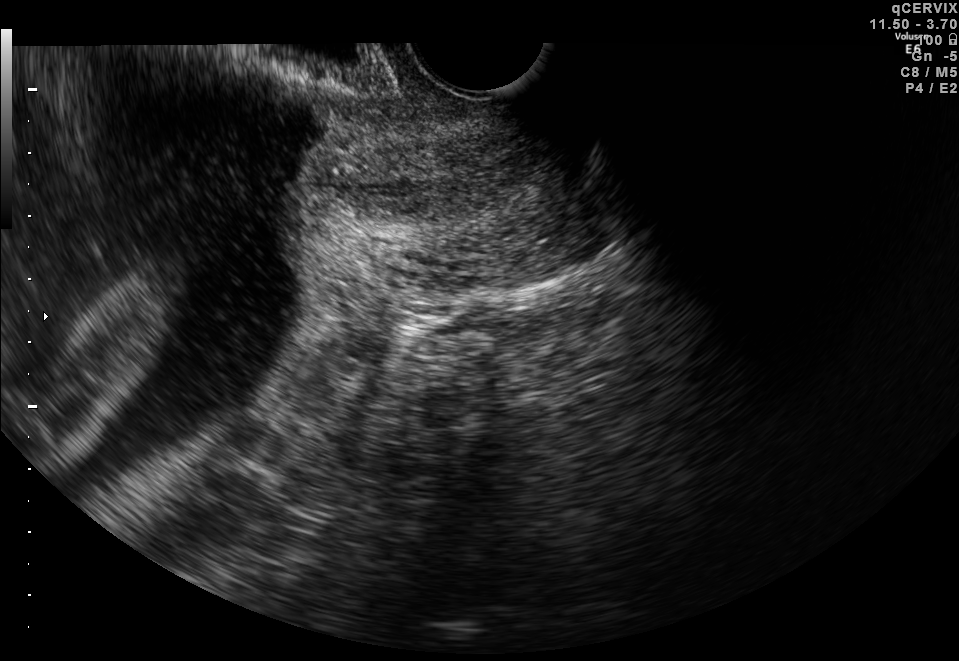
This is a 2D ultrasound frame. Does it show fetal abdomen, fetal brain, fetal femur, fetal thorax, maternal cervix, or other? If it's fetal brain and one of the three standard brain planes (trans-thalamic, trans-cerebellum, trans-ventricular), name which.

Maternal cervix